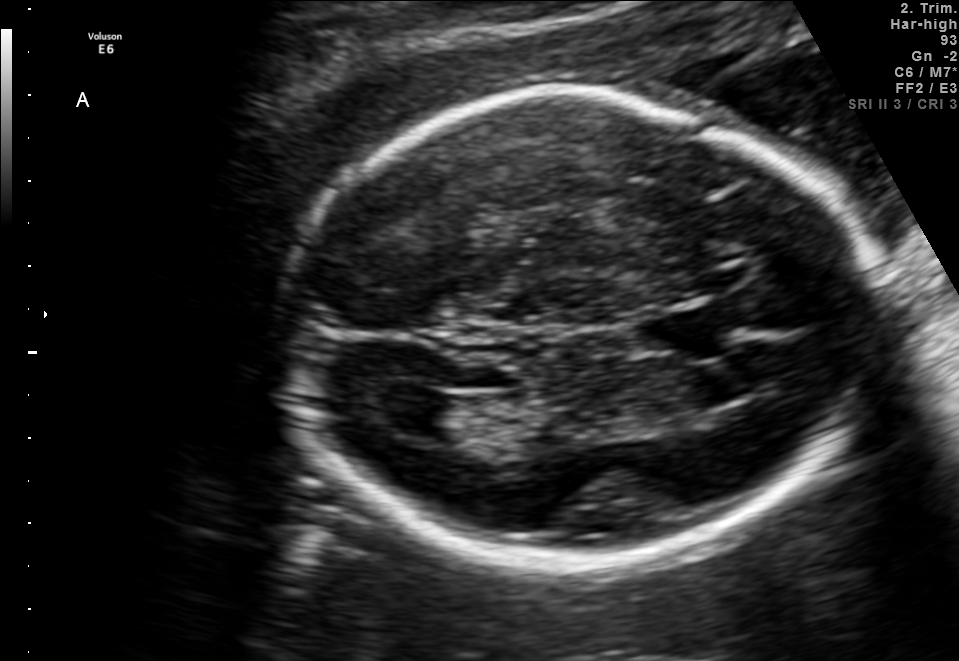
Fetal brain, trans-ventricular plane. Where is the fetal head?

Head bounding box: [271,82,896,581]